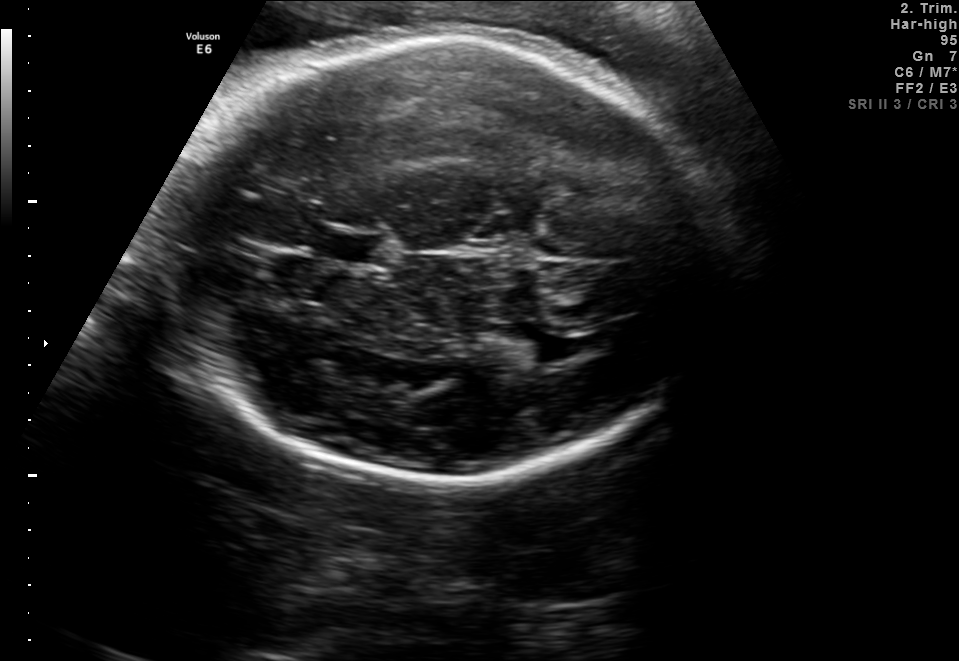
In this fetal brain, trans-thalamic plane, give the bounding box of the cavum septum pellucidum.

[323,228,381,265]